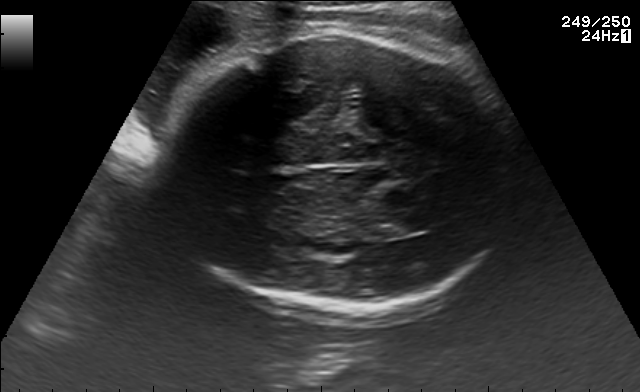
In this fetal brain, trans-thalamic plane, give bounding boxes for the head outline, cavum septum pellucidum (CSP), and lateral ventricle (LV), where visible.

Head: [162,34,521,308]
Lateral ventricle: [370,211,426,241]